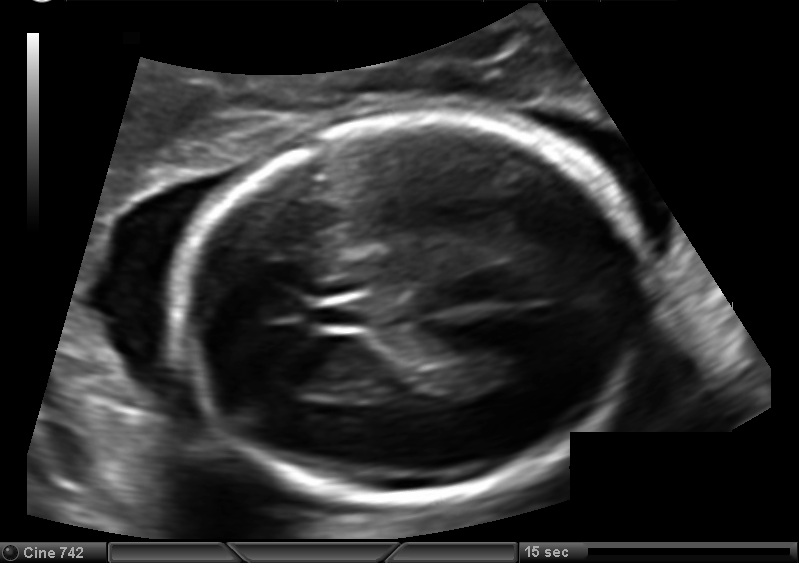
Fetal head ultrasound. Image width: 101.4 mm. Locate the fetal head and, if visible, the cavum septum pellucidum (CSP) and lateral ventricle (LV). Give bounding boxes as [x1,y1,x2,y2].

Head: [178,114,636,502]
CSP: [313,297,372,332]
Lateral ventricle: [465,339,536,392]